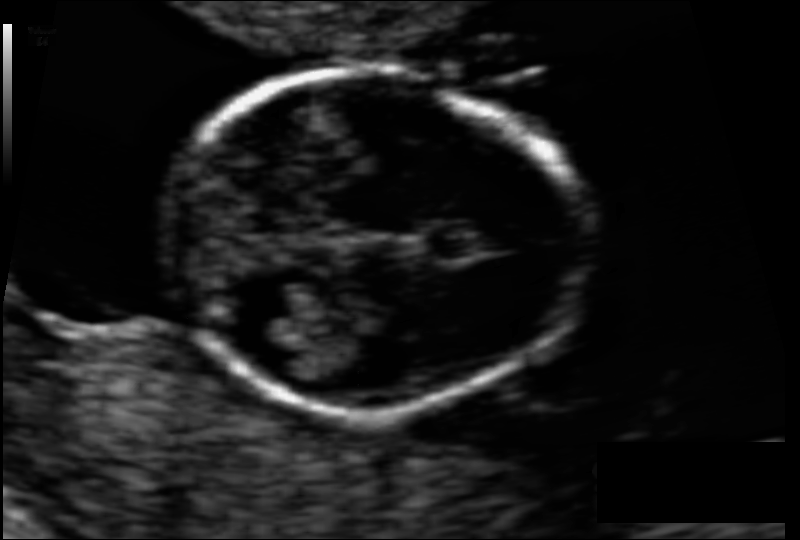
Estimate the fetal head circumference from this 2D ultrasound.

Head circumference: 79.1 mm (image width 52.1 mm).